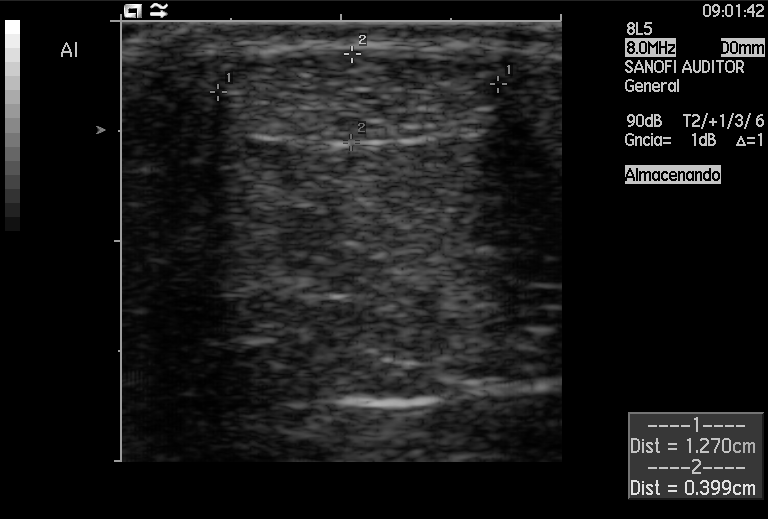
Which standard ultrasound plane is shown: fetal abdomen, fetal brain, fetal femur, fetal thorax, maternal cervix, or other? If it's fetal brain and one of the three standard brain planes (trans-thalamic, trans-cerebellum, trans-ventricular), name which.

Other